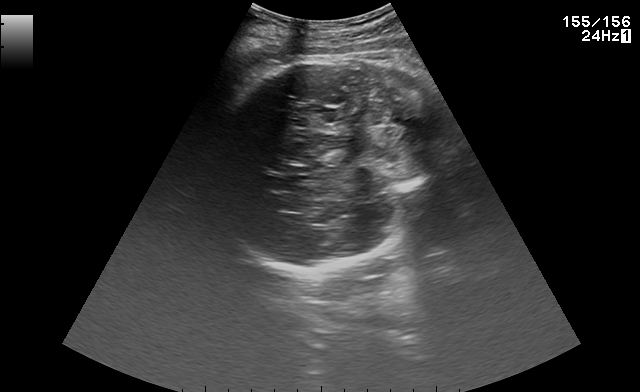
Identify the standard plane in this ultrasound image: fetal abdomen, fetal brain, fetal femur, fetal thorax, maternal cervix, or other. If it's fetal brain and one of the three standard brain planes (trans-thalamic, trans-cerebellum, trans-ventricular), name which.

Fetal brain